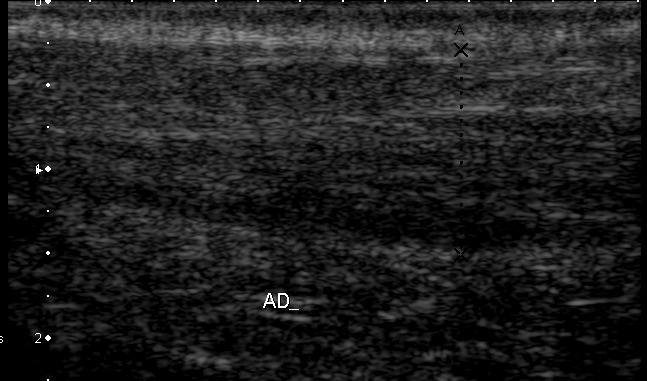
Which standard ultrasound plane is shown: fetal abdomen, fetal brain, fetal femur, fetal thorax, maternal cervix, or other? If it's fetal brain and one of the three standard brain planes (trans-thalamic, trans-cerebellum, trans-ventricular), name which.

Other